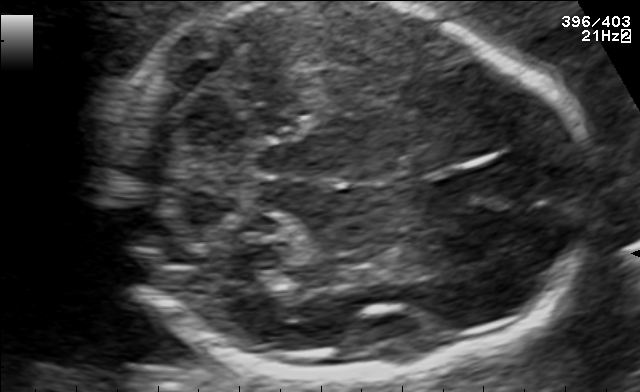
In this fetal brain, trans-cerebellum plane, give bounding boxes for the head outline, cavum septum pellucidum (CSP), and lateral ventricle (LV), where visible.

Head: [101,2,590,378]